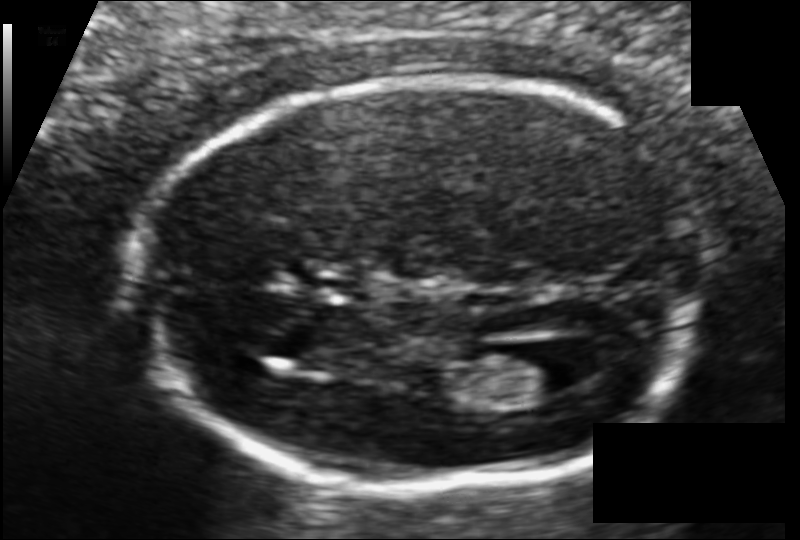
Fetal head ultrasound. Image width: 83.6 mm. Where is the fetal head?

Head bounding box: [136,79,702,492]